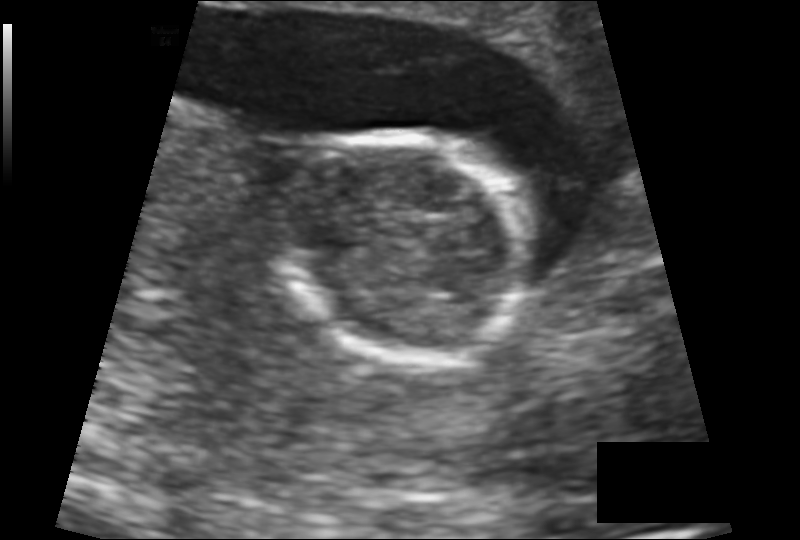
In this fetal head ultrasound, give bounding boxes for the head outline, cavum septum pellucidum (CSP), and lateral ventricle (LV), where visible. Image width: 109.7 mm.

Head: [273,133,532,361]